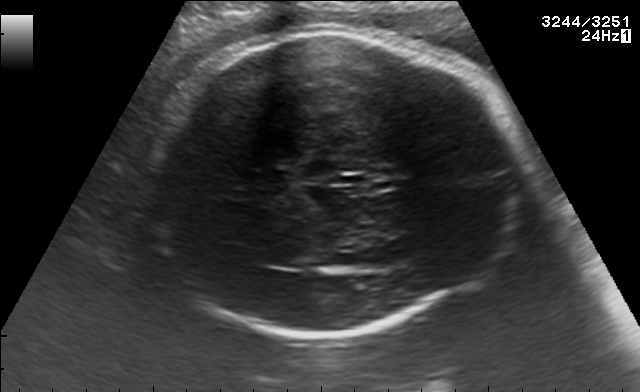
Fetal brain, trans-thalamic plane. Give [x1,y1,x2,y2] bounding boxes for each visible structure among: fetal head, CSP, LV.

Head: [143,34,514,334]